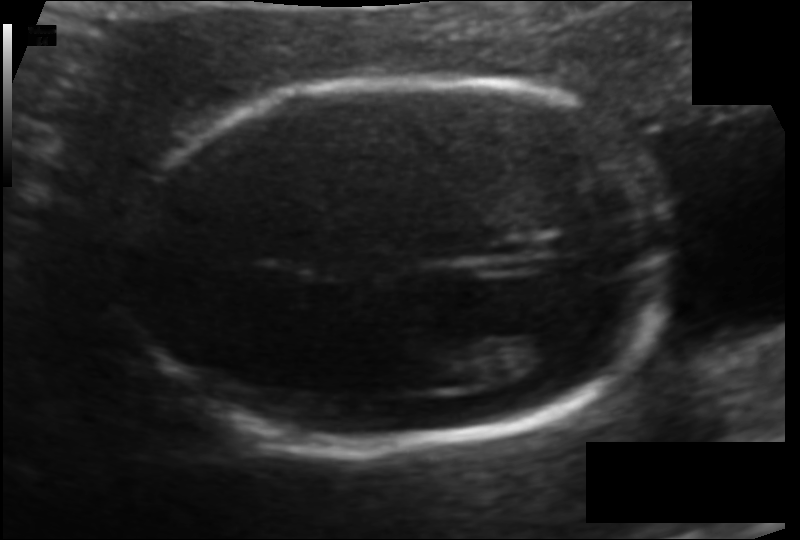
Estimate the fetal head circumference from this 2D ultrasound.

Head circumference: 156.6 mm (image width 83.8 mm).